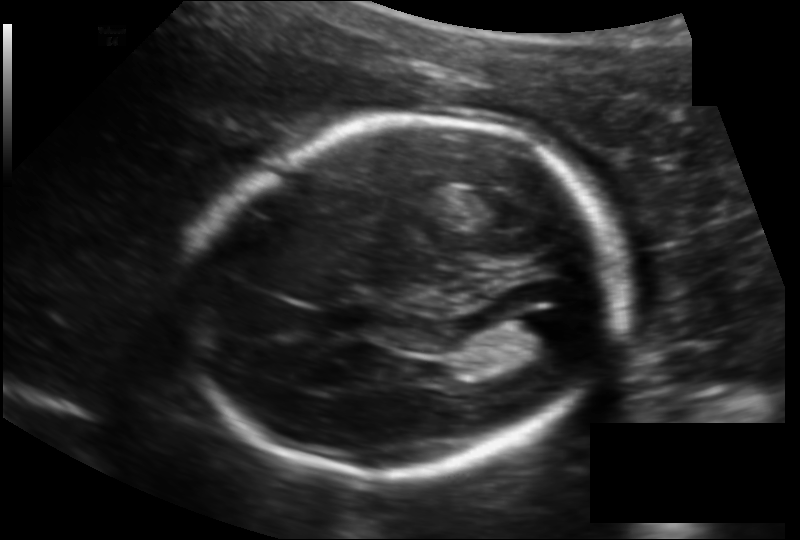
Fetal head ultrasound. Image width: 115.9 mm. Where is the fetal head?

Head bounding box: [190,118,618,476]